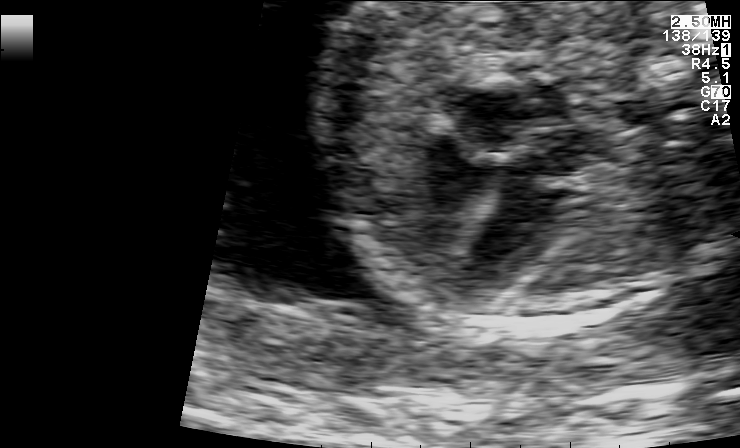
Which standard ultrasound plane is shown: fetal abdomen, fetal brain, fetal femur, fetal thorax, maternal cervix, or other? If it's fetal brain and one of the three standard brain planes (trans-thalamic, trans-cerebellum, trans-ventricular), name which.

Fetal thorax